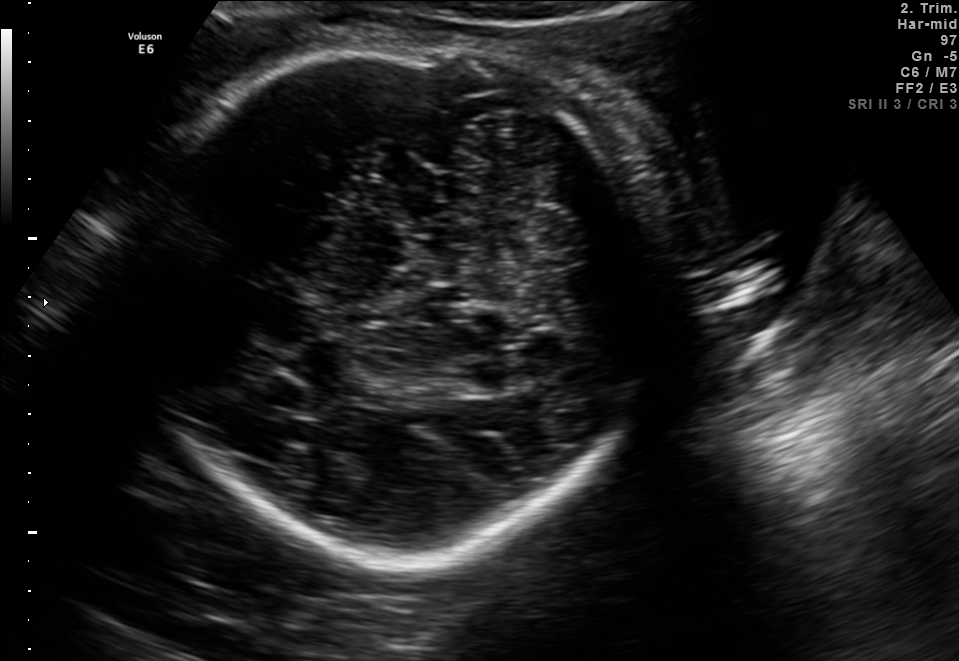
Fetal brain, trans-cerebellum plane. Where is the fetal head?

Head bounding box: [134,45,649,554]